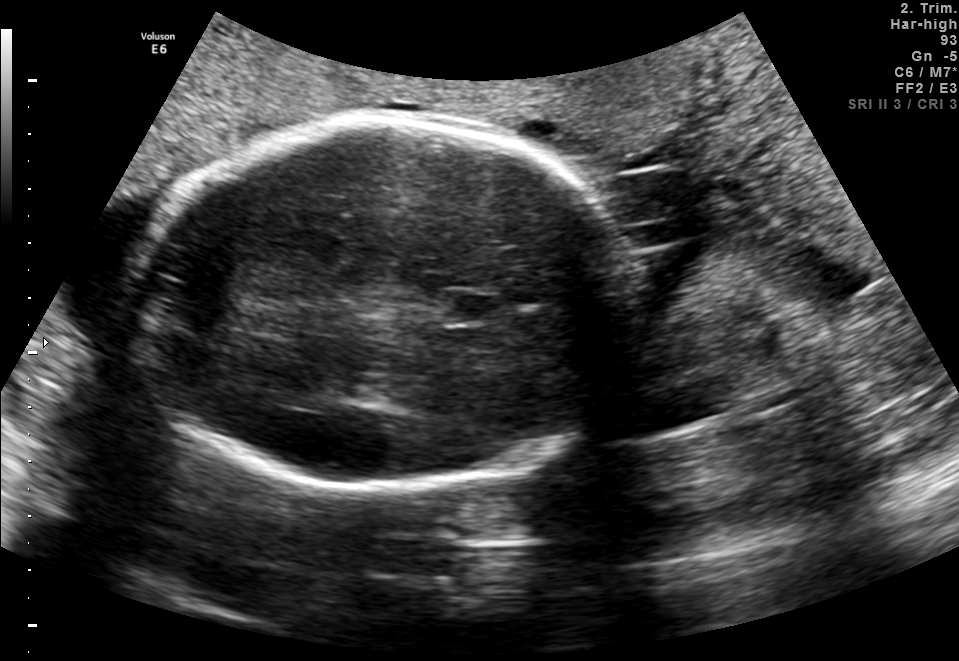
Fetal brain, trans-thalamic plane. Where is the fetal head?

Head bounding box: [129,119,628,484]